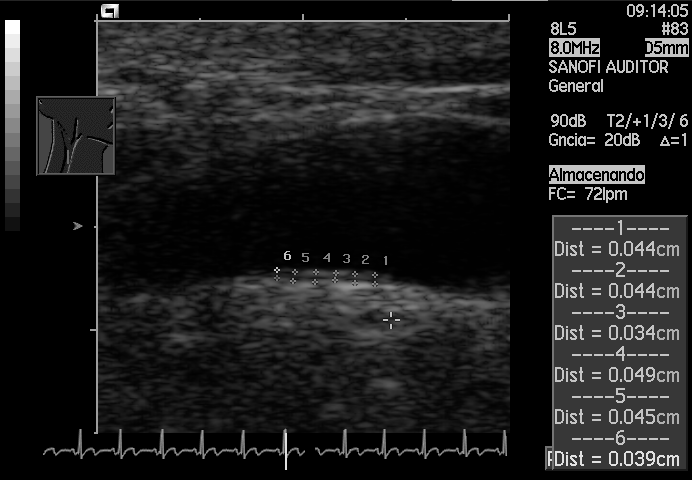
Identify the standard plane in this ultrasound image: fetal abdomen, fetal brain, fetal femur, fetal thorax, maternal cervix, or other. If it's fetal brain and one of the three standard brain planes (trans-thalamic, trans-cerebellum, trans-ventricular), name which.

Other